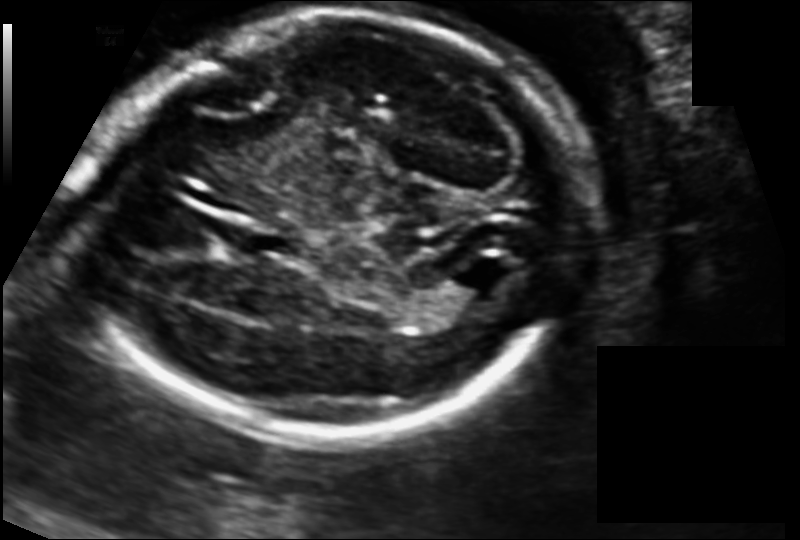
Fetal head ultrasound. Image width: 100.4 mm. Where is the fetal head?

Head bounding box: [98,11,582,440]